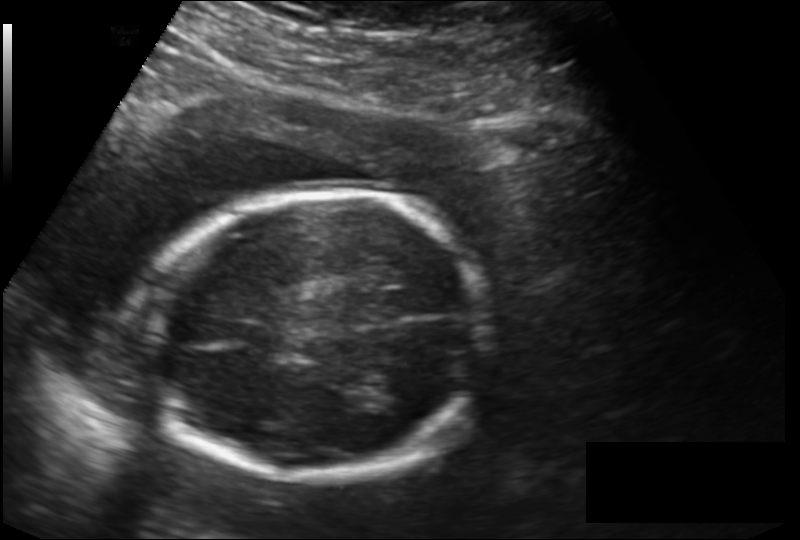
In this fetal head ultrasound, give the bounding box of the fetal head. Image width: 133.1 mm.

[138,193,485,476]